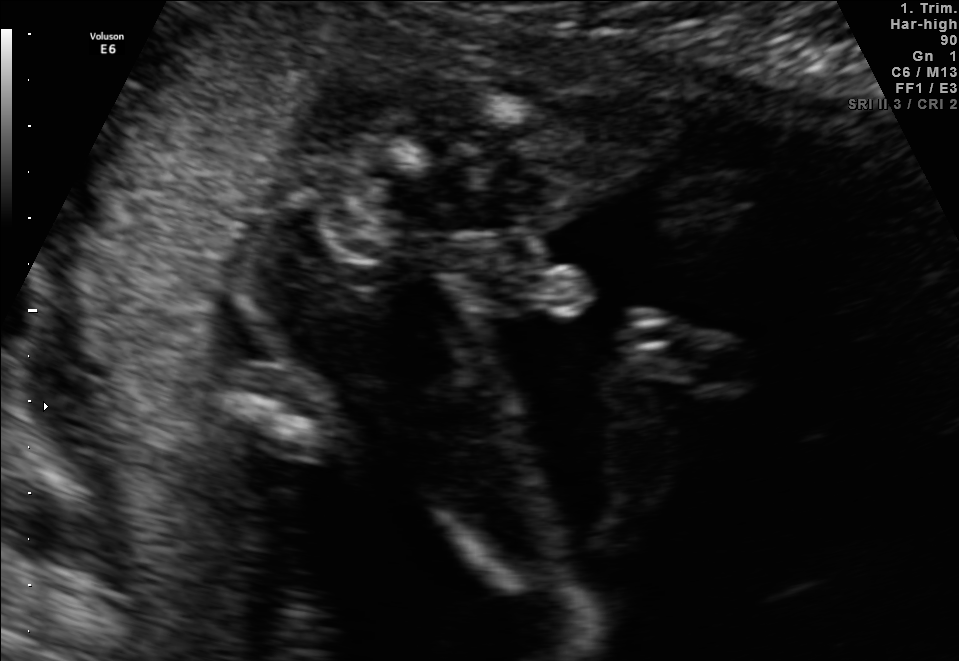
Classify this ultrasound image as one of these — fetal abdomen, fetal brain, fetal femur, fetal thorax, maternal cervix, or other. If it's fetal brain and one of the three standard brain planes (trans-thalamic, trans-cerebellum, trans-ventricular), name which.

Other